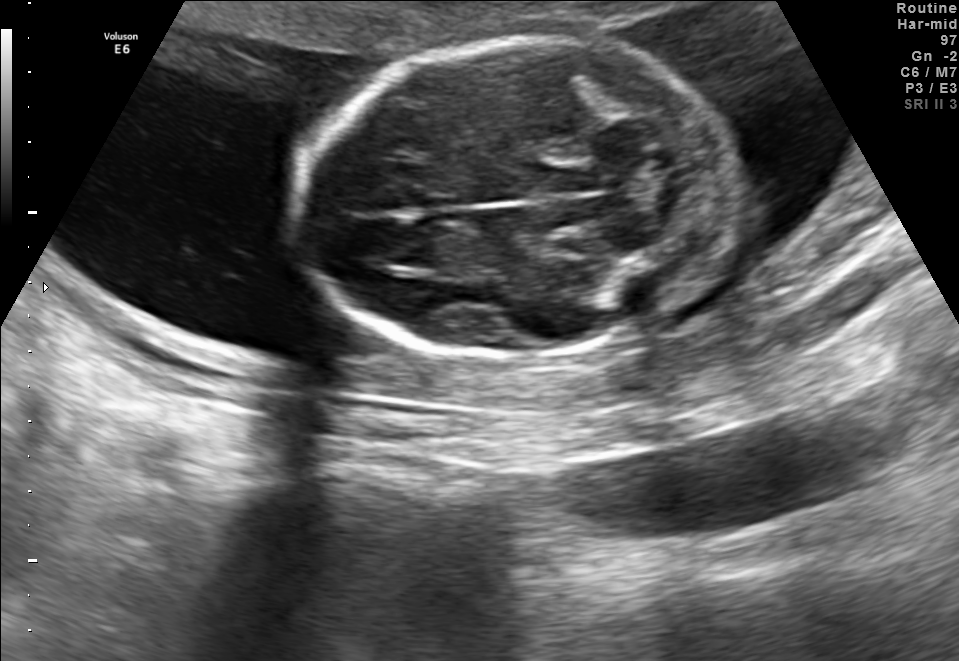
Fetal brain, trans-thalamic plane. Give [x1,y1,x2,y2] bounding boxes for each visible structure among: fetal head, CSP, LV.

Head: [291,36,738,363]